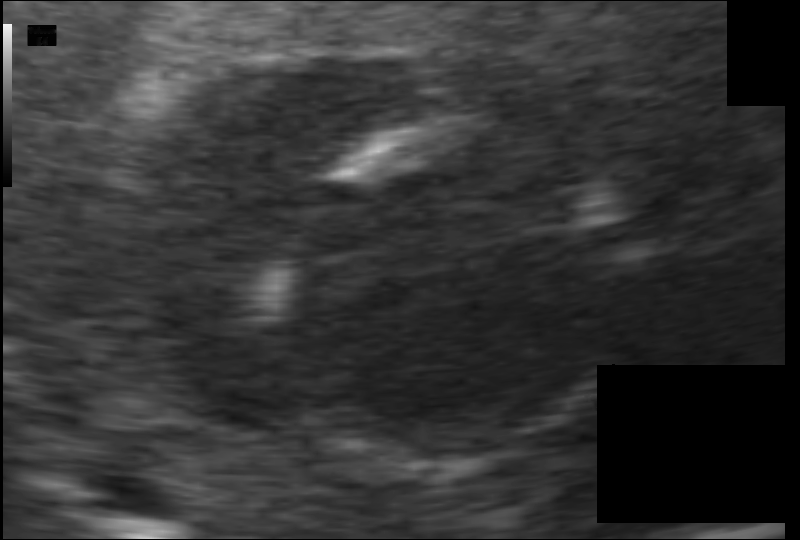
Fetal head ultrasound. Image width: 55.7 mm. Locate the fetal head and, if visible, the cavum septum pellucidum (CSP) and lateral ventricle (LV). Give bounding boxes as [x1,y1,x2,y2].

Head: [274,122,622,471]